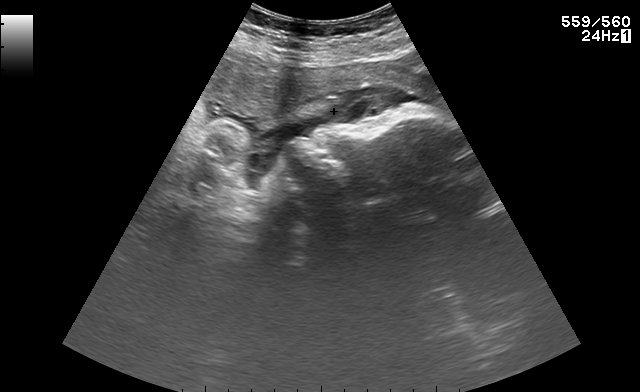
Classify this ultrasound image as one of these — fetal abdomen, fetal brain, fetal femur, fetal thorax, maternal cervix, or other. If it's fetal brain and one of the three standard brain planes (trans-thalamic, trans-cerebellum, trans-ventricular), name which.

Other